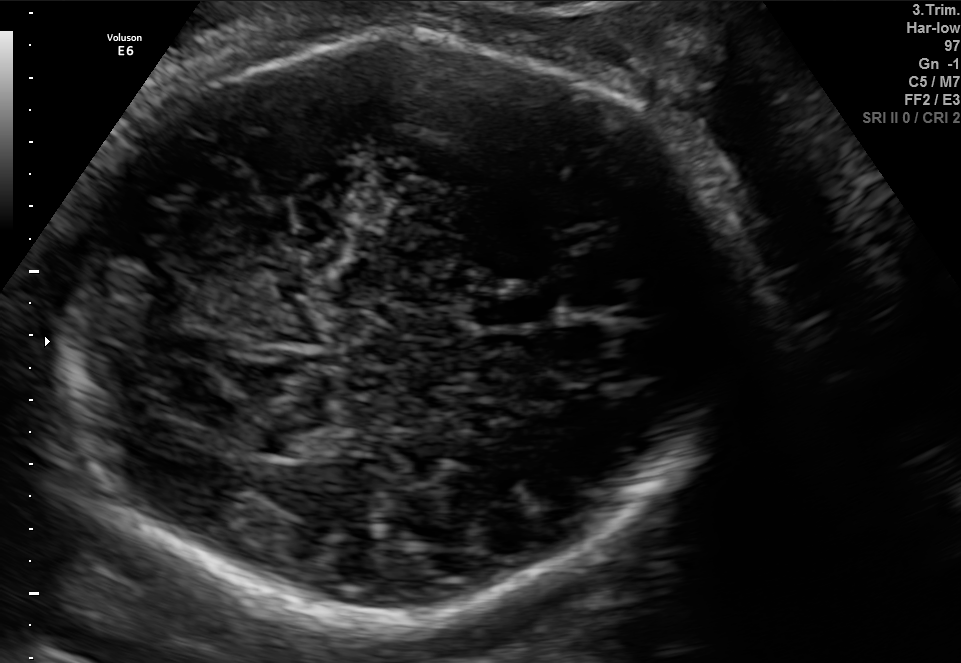
In this fetal brain, trans-cerebellum plane, give bounding boxes for the head outline, cavum septum pellucidum (CSP), and lateral ventricle (LV), where visible.

Head: [52,31,729,614]
CSP: [469,287,558,331]